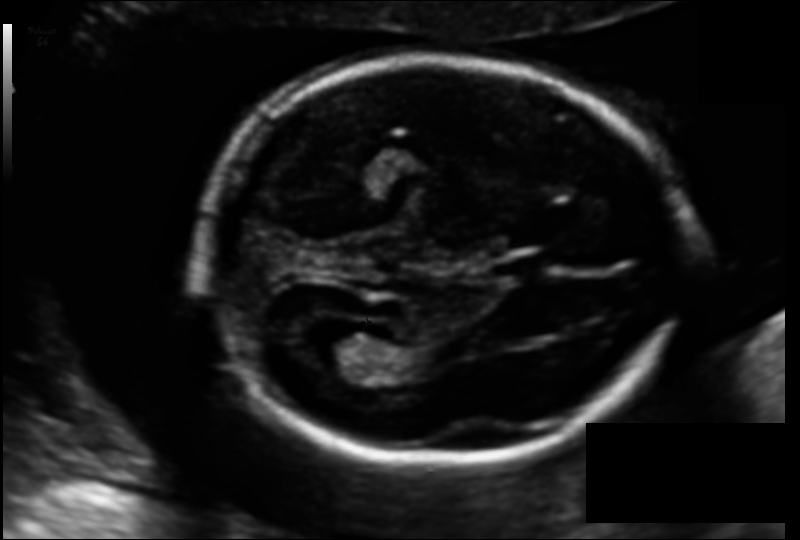
What is the fetal head circumference? Image width is 97.9 mm.

176.5 mm